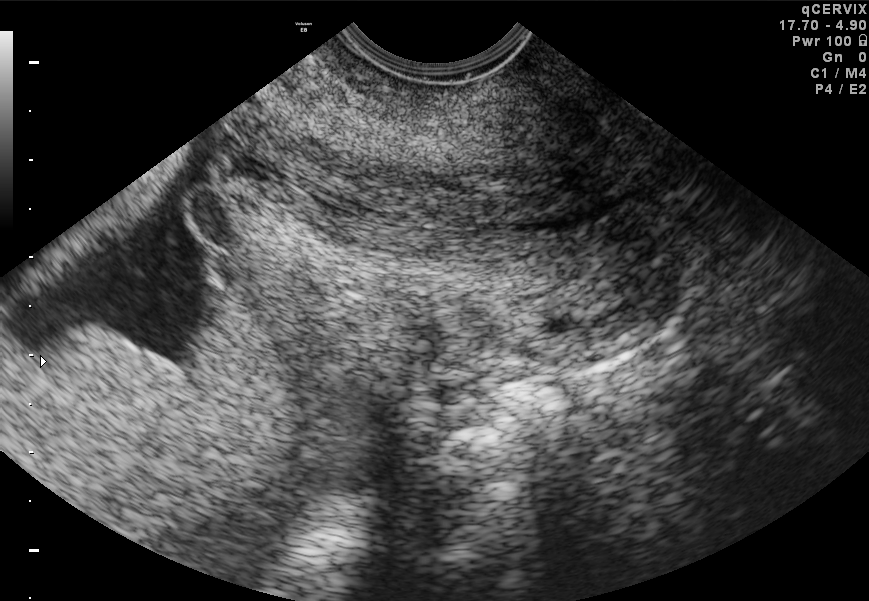
Identify the standard plane in this ultrasound image: fetal abdomen, fetal brain, fetal femur, fetal thorax, maternal cervix, or other. If it's fetal brain and one of the three standard brain planes (trans-thalamic, trans-cerebellum, trans-ventricular), name which.

Maternal cervix